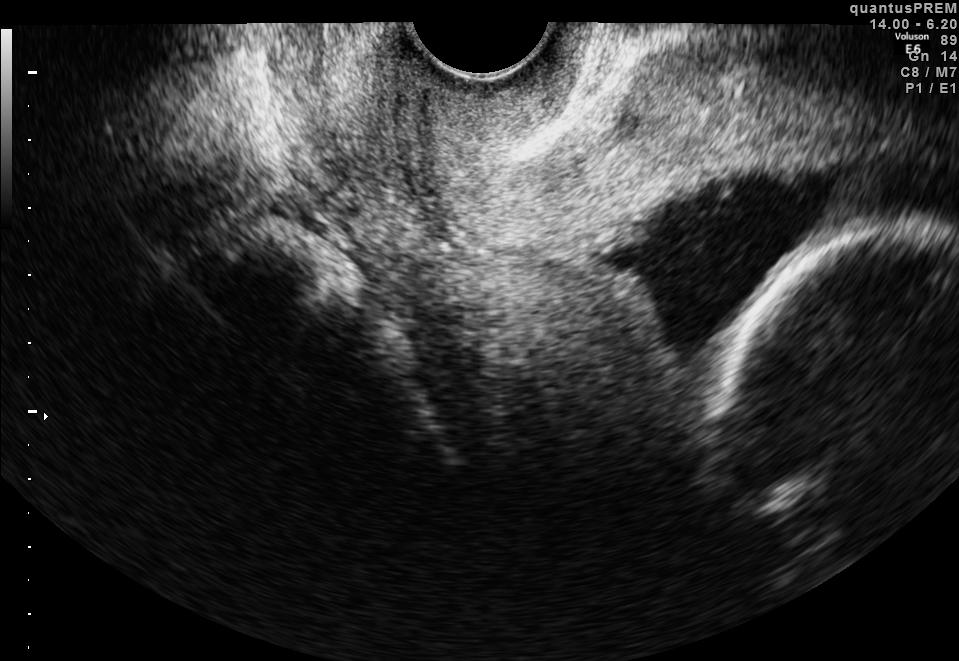
Identify the standard plane in this ultrasound image: fetal abdomen, fetal brain, fetal femur, fetal thorax, maternal cervix, or other. If it's fetal brain and one of the three standard brain planes (trans-thalamic, trans-cerebellum, trans-ventricular), name which.

Maternal cervix